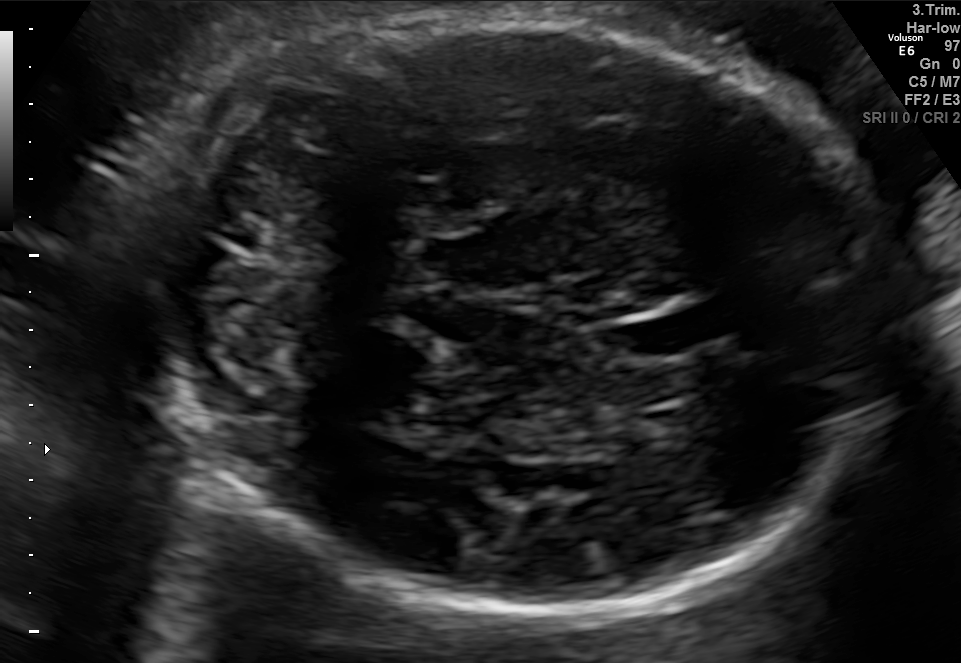
Fetal brain, trans-cerebellum plane. Give [x1,y1,x2,y2] bounding boxes for each visible structure among: fetal head, CSP, LV.

Head: [153,7,884,620]
CSP: [596,306,694,372]